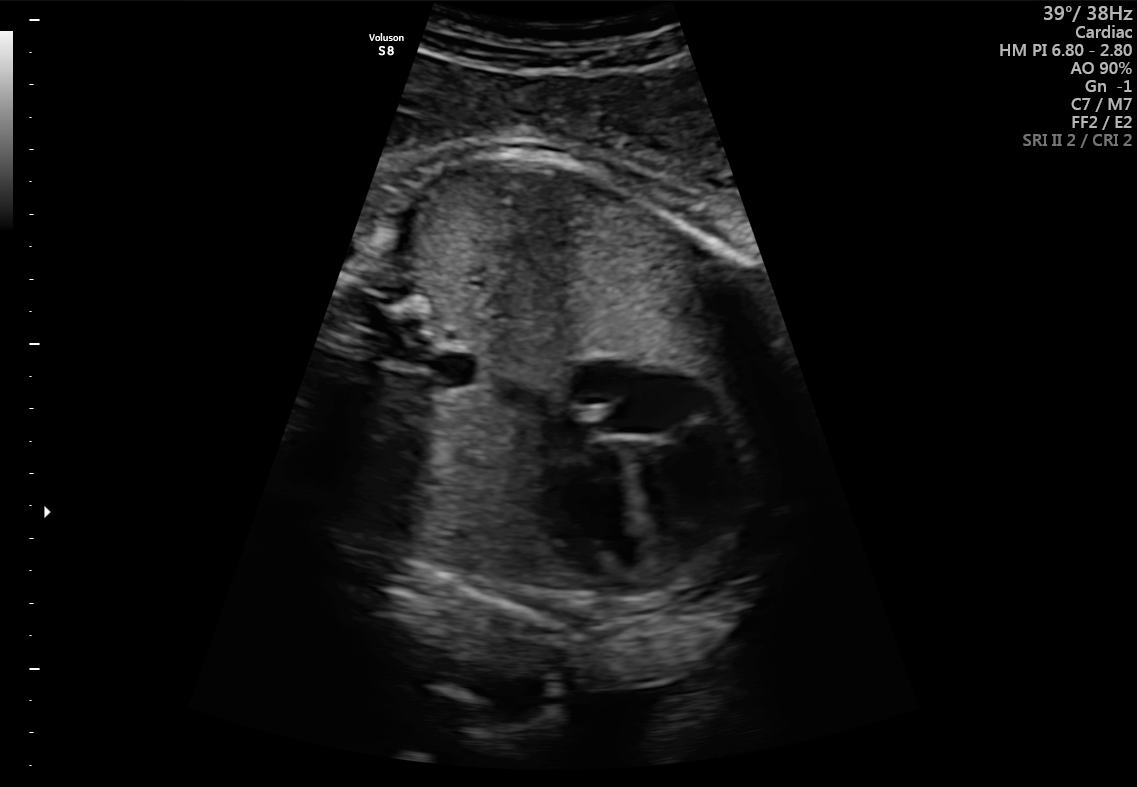
Classify this ultrasound image as one of these — fetal abdomen, fetal brain, fetal femur, fetal thorax, maternal cervix, or other. If it's fetal brain and one of the three standard brain planes (trans-thalamic, trans-cerebellum, trans-ventricular), name which.

Fetal thorax